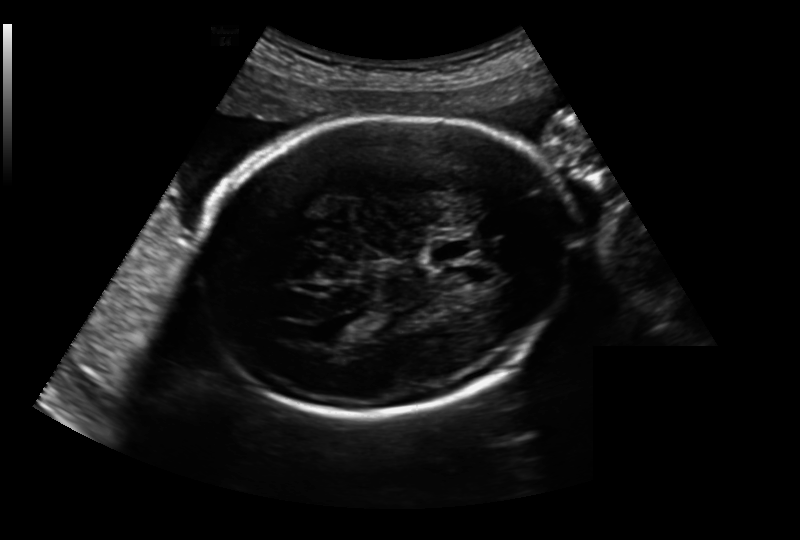
Fetal head ultrasound. Image width: 170.6 mm. Give [x1,y1,x2,y2] bounding boxes for each visible structure among: fetal head, CSP, LV.

Head: [193,117,576,413]
CSP: [425,232,479,269]
Lateral ventricle: [323,317,366,344]